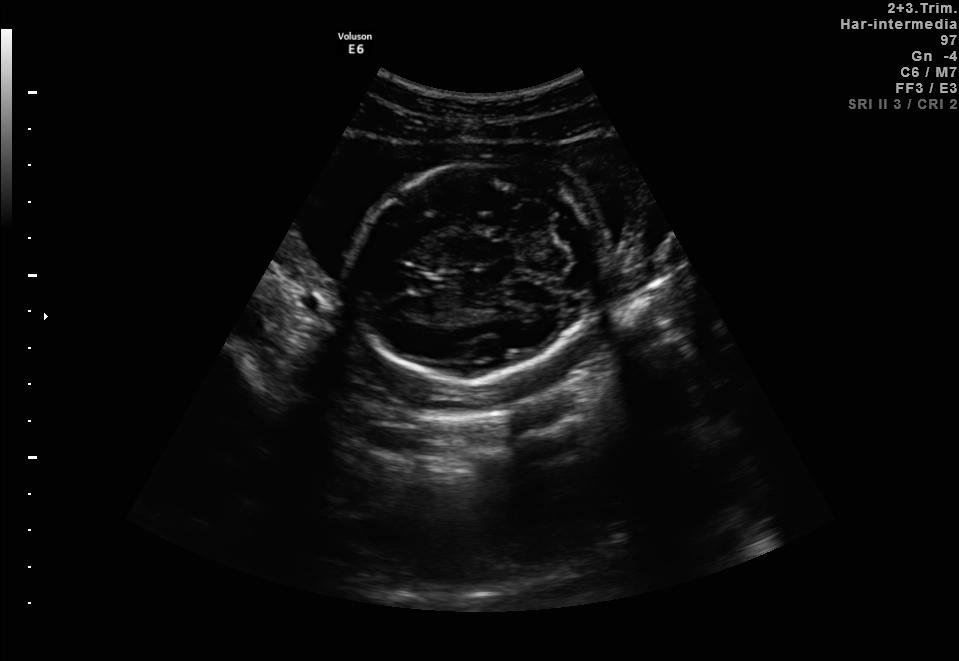
Identify the standard plane in this ultrasound image: fetal abdomen, fetal brain, fetal femur, fetal thorax, maternal cervix, or other. If it's fetal brain and one of the three standard brain planes (trans-thalamic, trans-cerebellum, trans-ventricular), name which.

Fetal brain (trans-cerebellum plane)